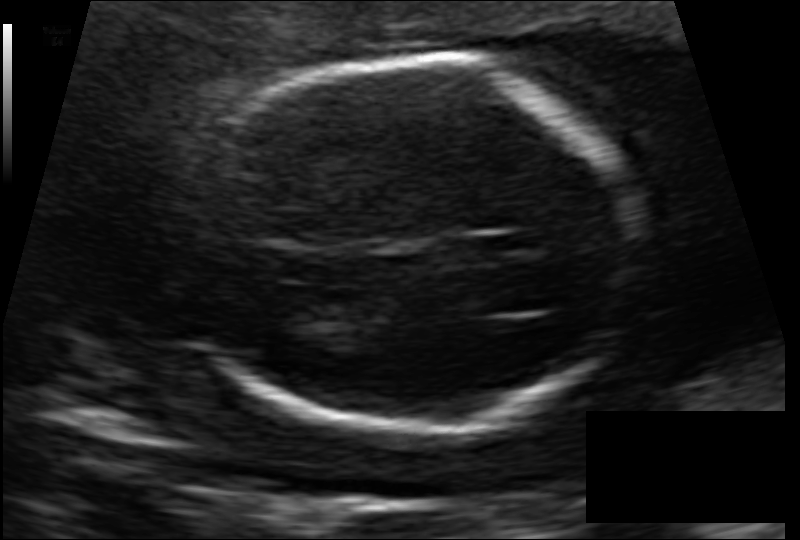
Measure the fetal head circumference shown in this ultrasound image. Image width: 103.2 mm.

Head circumference: 173.8 mm.